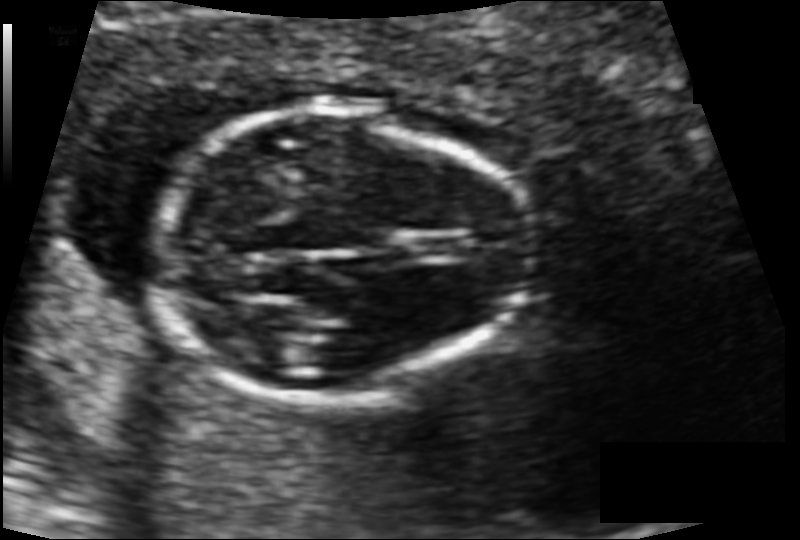
Estimate the fetal head circumference from this 2D ultrasound. Image width: 71.4 mm.

Head circumference: 96.1 mm.